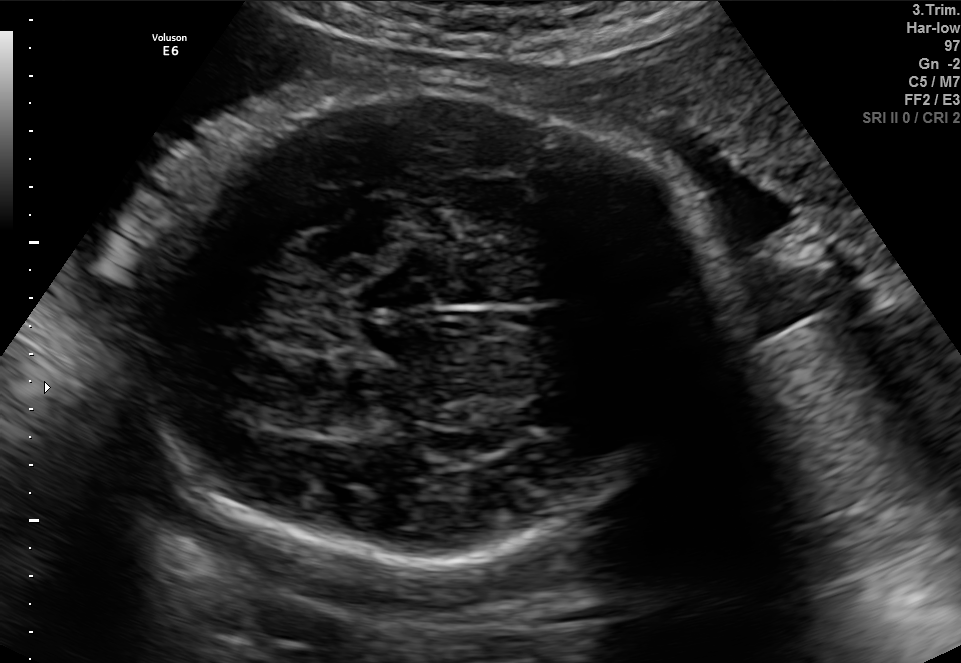
Fetal brain, trans-thalamic plane. Locate the fetal head.

Head: [118,88,723,565]